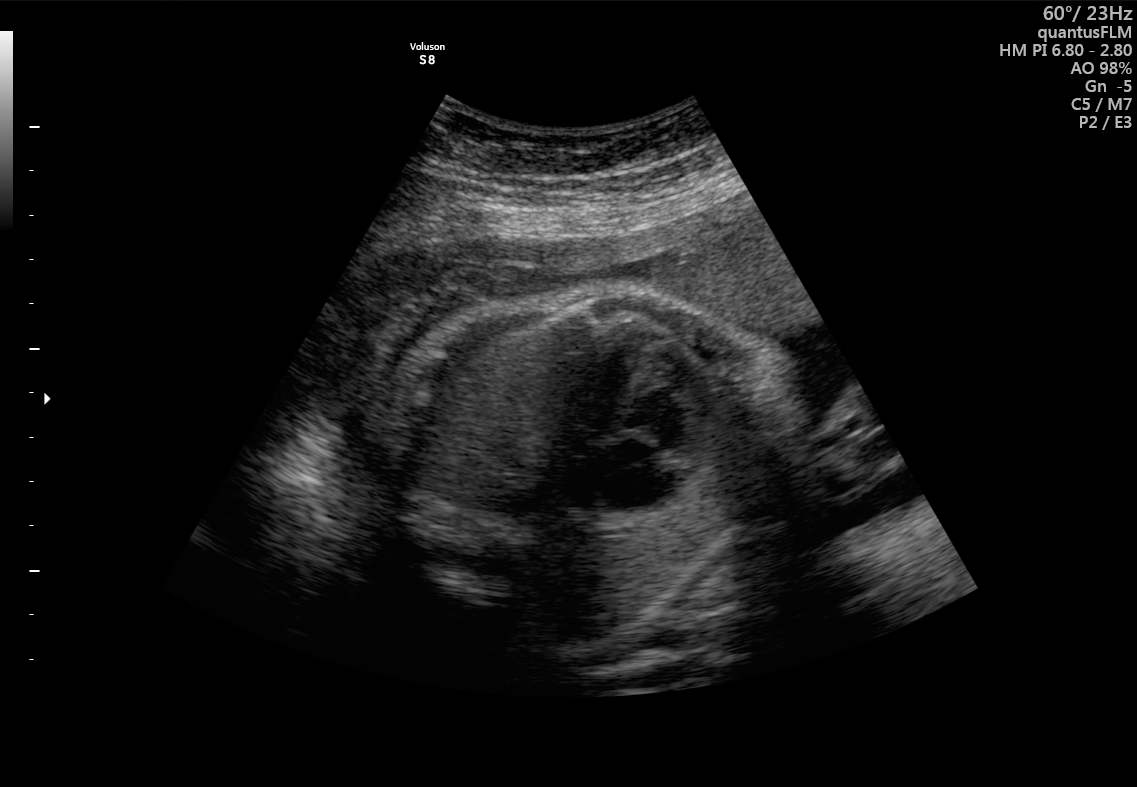
Which standard ultrasound plane is shown: fetal abdomen, fetal brain, fetal femur, fetal thorax, maternal cervix, or other? If it's fetal brain and one of the three standard brain planes (trans-thalamic, trans-cerebellum, trans-ventricular), name which.

Fetal thorax